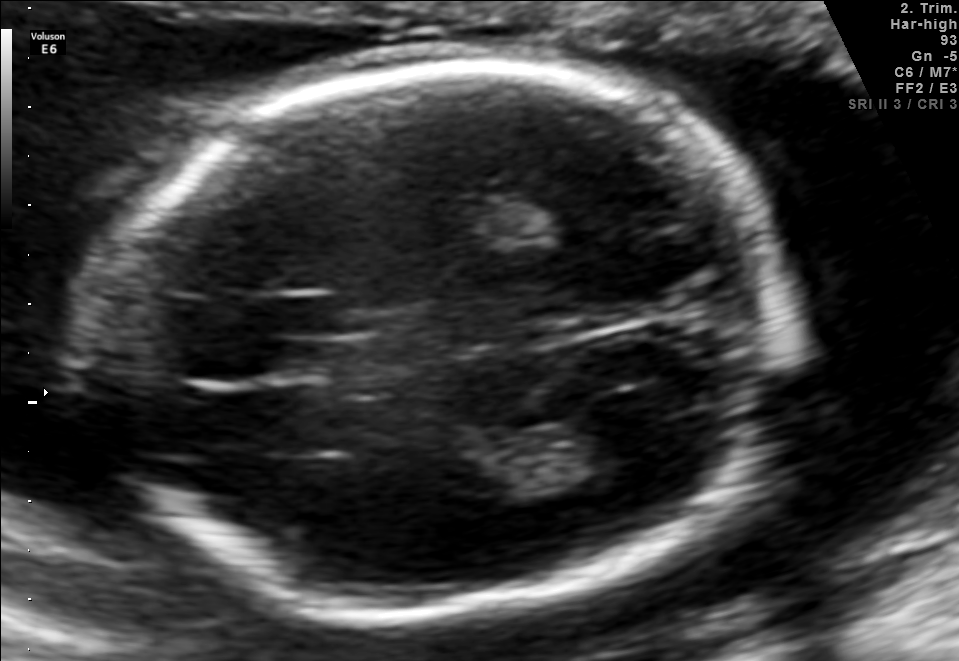
Fetal brain, trans-thalamic plane. Where is the fetal head?

Head bounding box: [94,67,785,610]